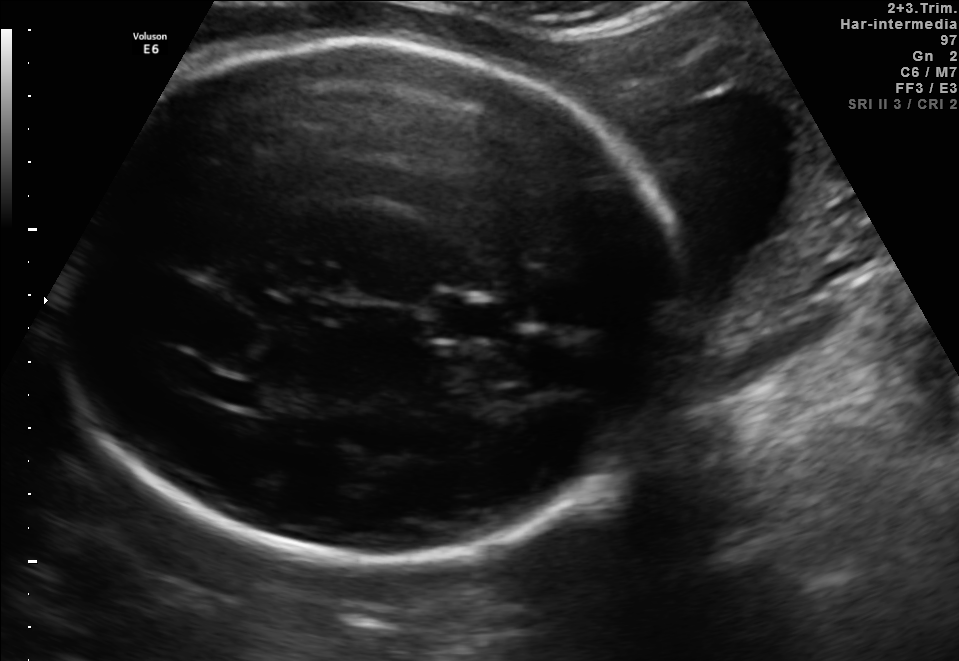
Fetal brain, trans-thalamic plane. Give [x1,y1,x2,y2] bounding boxes for each visible structure among: fetal head, CSP, LV.

Head: [48,42,695,557]
CSP: [434,305,511,337]
Lateral ventricle: [210,374,264,410]